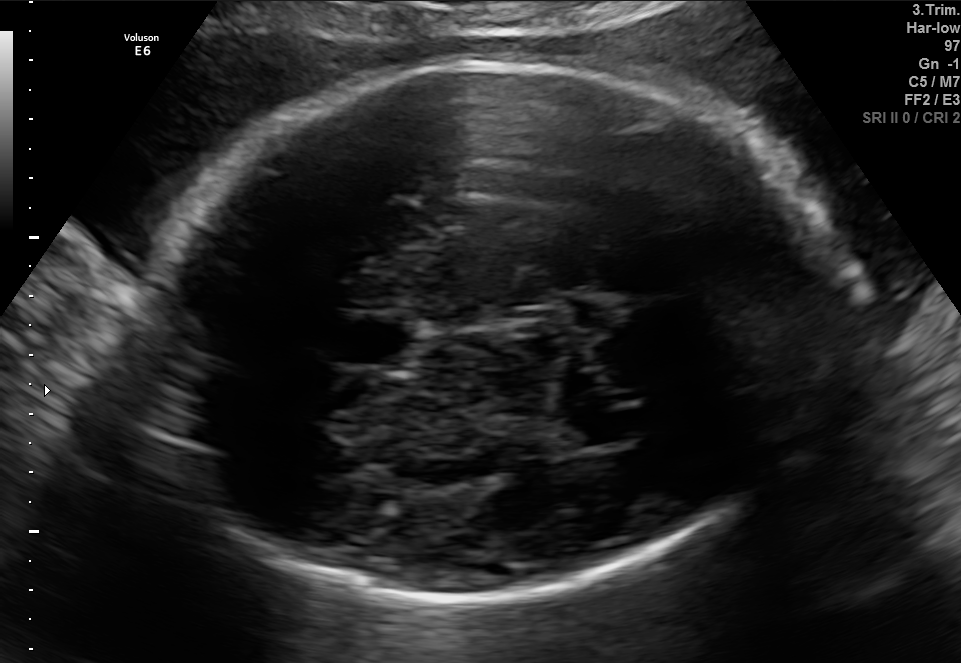
Fetal brain, trans-thalamic plane. Locate the cavum septum pellucidum.

CSP: [337,317,408,366]